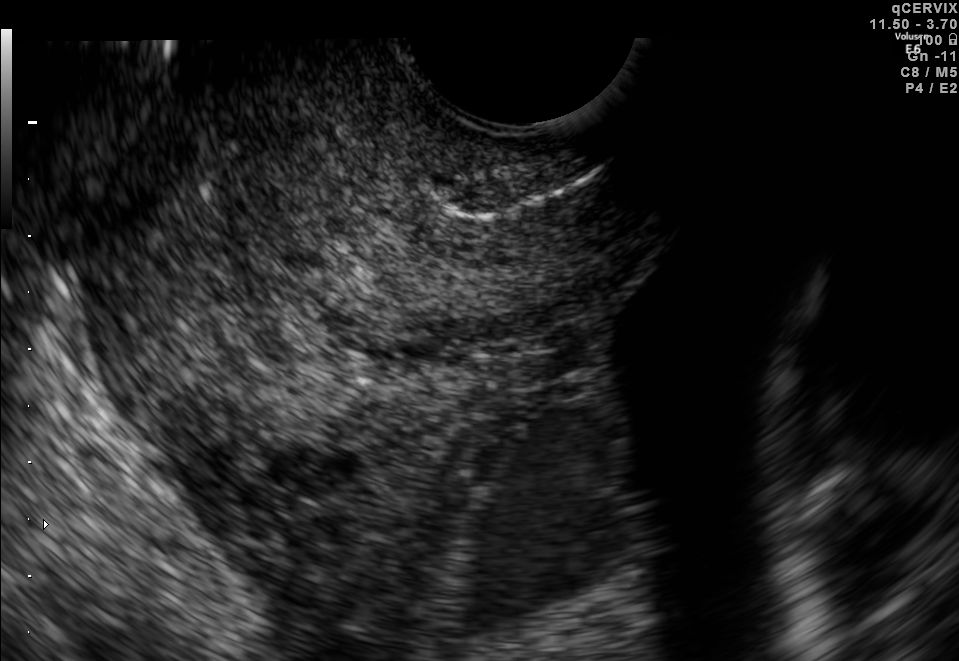
This is a 2D ultrasound frame. Does it show fetal abdomen, fetal brain, fetal femur, fetal thorax, maternal cervix, or other? If it's fetal brain and one of the three standard brain planes (trans-thalamic, trans-cerebellum, trans-ventricular), name which.

Maternal cervix